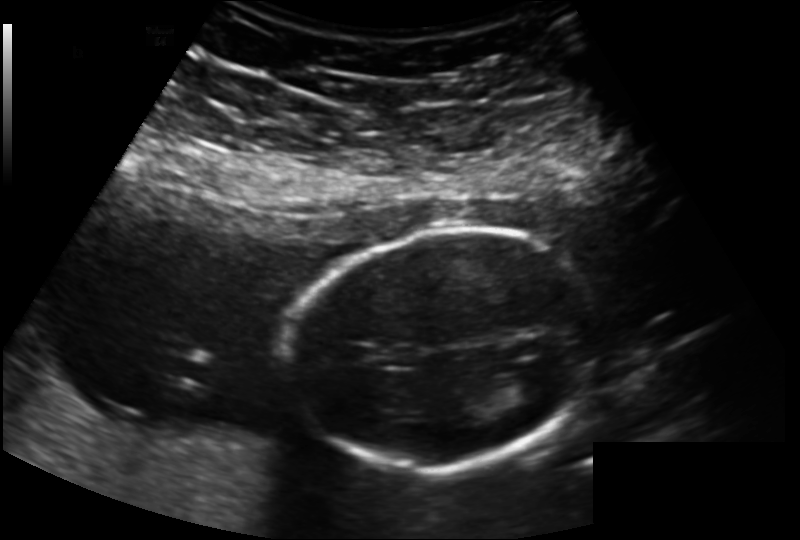
Fetal head ultrasound. Image width: 130.7 mm. Where is the lateral ventricle?

Lateral ventricle bounding box: [508,362,559,406]